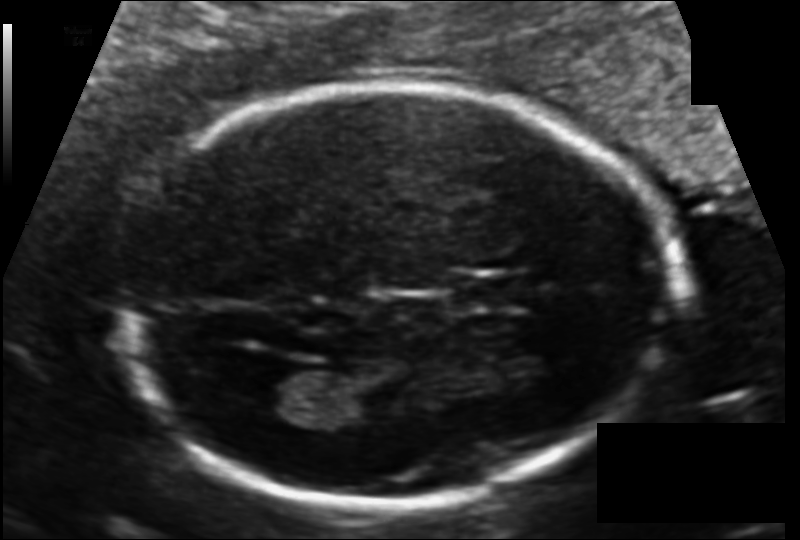
Estimate the fetal head circumference from this 2D ultrasound.

Head circumference: 176.3 mm (image width 90.0 mm).